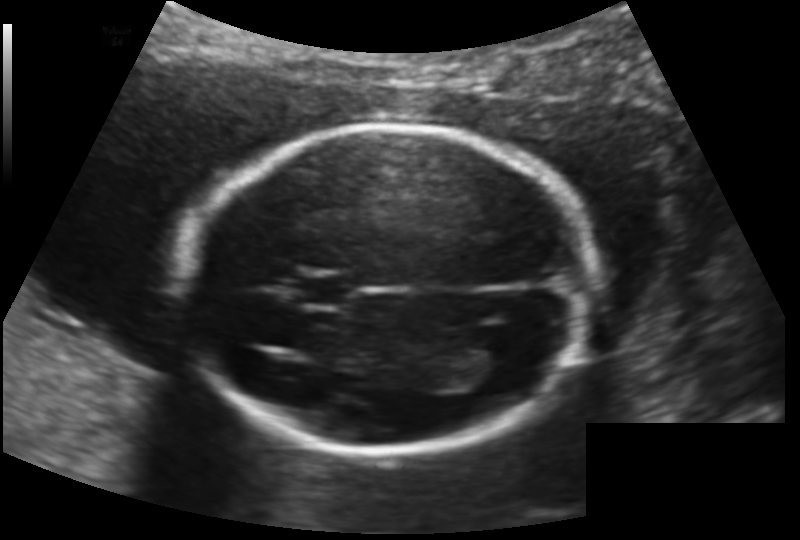
Fetal head ultrasound. Image width: 116.3 mm. Where is the fetal head?

Head bounding box: [182,125,601,451]